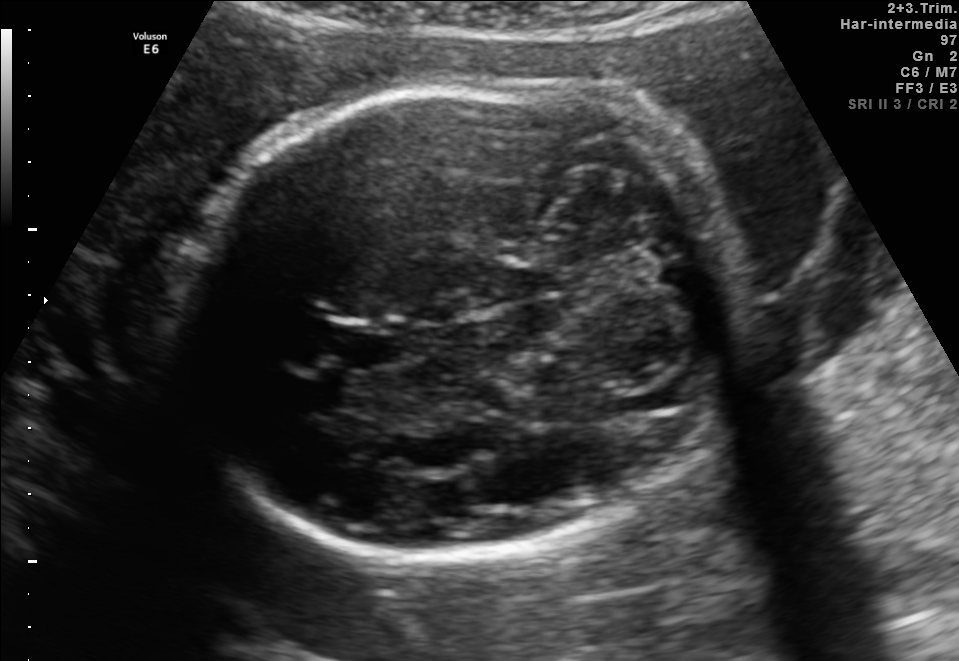
Identify the standard plane in this ultrasound image: fetal abdomen, fetal brain, fetal femur, fetal thorax, maternal cervix, or other. If it's fetal brain and one of the three standard brain planes (trans-thalamic, trans-cerebellum, trans-ventricular), name which.

Fetal brain (trans-cerebellum plane)